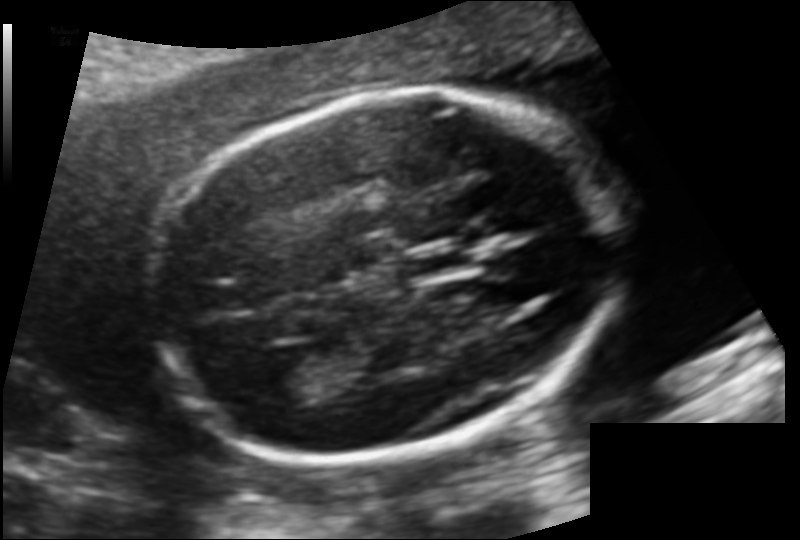
Estimate the fetal head circumference from this 2D ultrasound.

Head circumference: 163.3 mm (image width 96.3 mm).